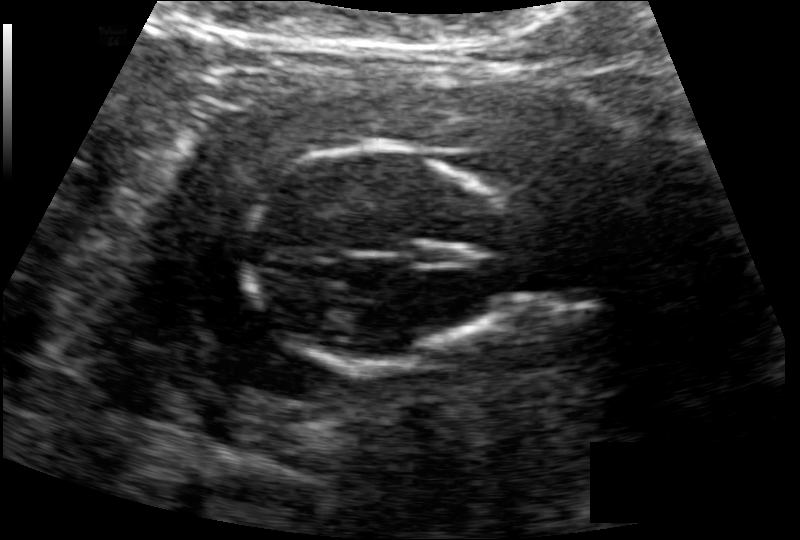
Fetal head ultrasound. Image width: 100.6 mm. Where is the fetal head?

Head bounding box: [246,145,507,365]